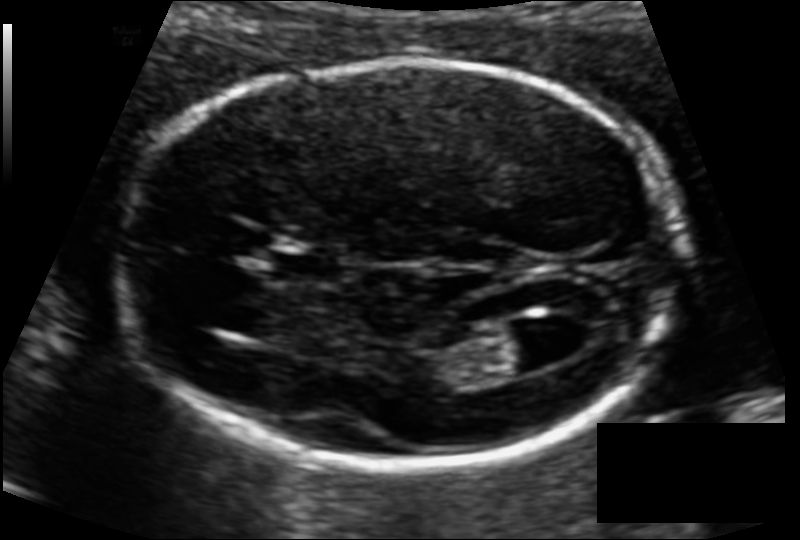
Fetal head ultrasound. Image width: 83.4 mm. Where is the cavum septum pellucidum?

CSP bounding box: [272,253,342,281]